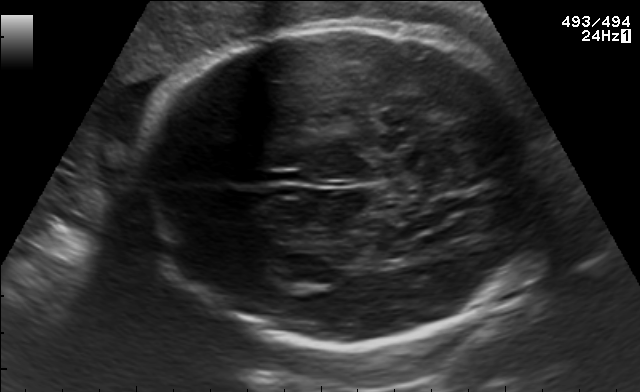
In this fetal brain, trans-thalamic plane, give the bounding box of the lateral ventricle.

[277,255,331,283]